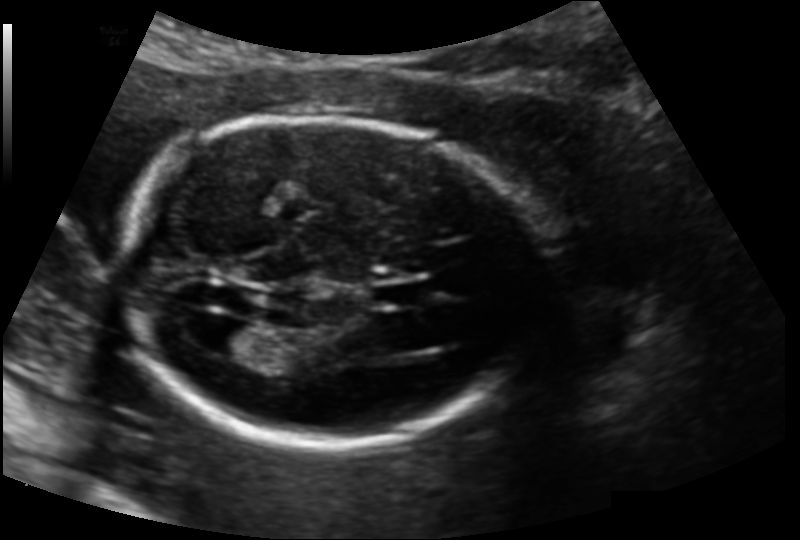
In this fetal head ultrasound, give the bounding box of the lateral ventricle. Image width: 111.6 mm.

[201,315,269,363]